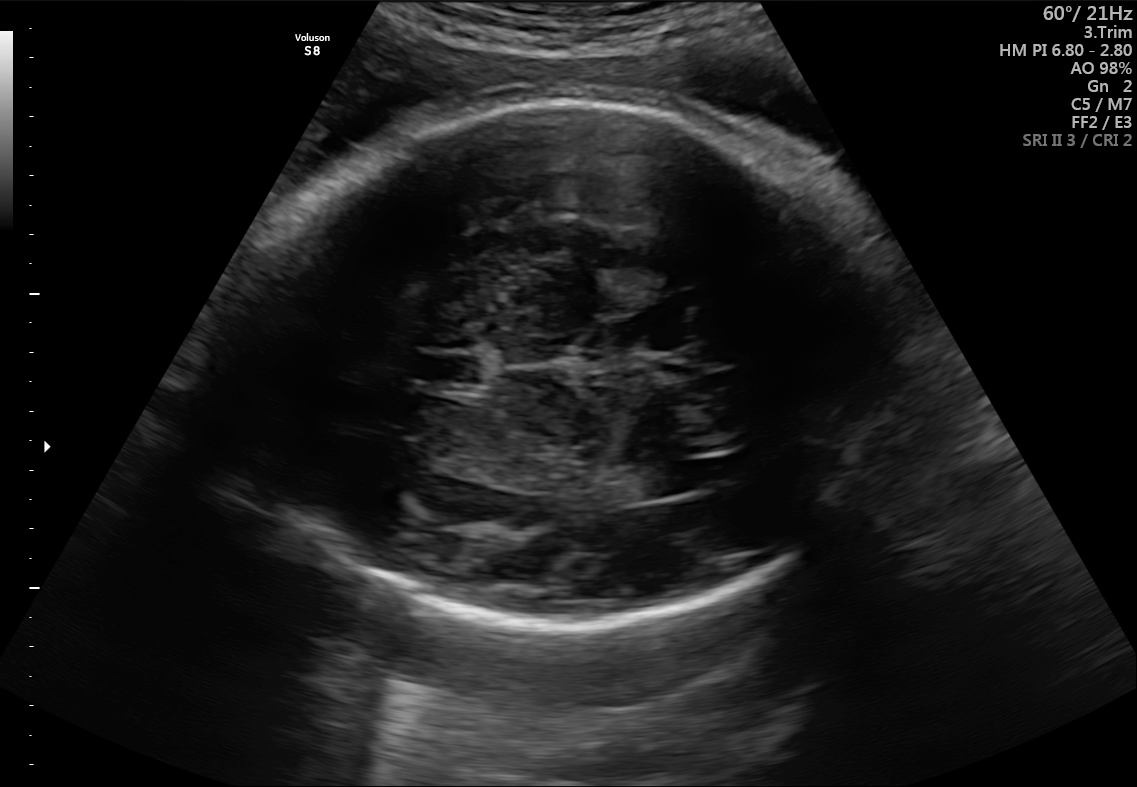
Fetal brain, trans-ventricular plane. Where is the lateral ventricle?

Lateral ventricle bounding box: [637,457,702,501]